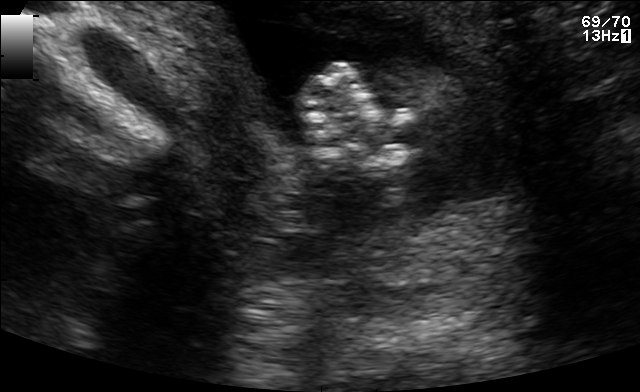
Classify this ultrasound image as one of these — fetal abdomen, fetal brain, fetal femur, fetal thorax, maternal cervix, or other. If it's fetal brain and one of the three standard brain planes (trans-thalamic, trans-cerebellum, trans-ventricular), name which.

Other